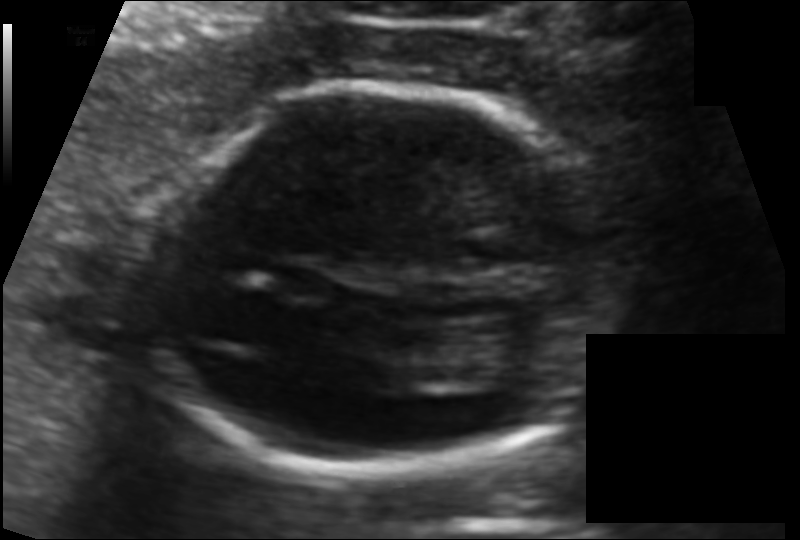
In this fetal head ultrasound, give the bounding box of the fetal head. Image width: 80.1 mm.

[143,86,612,474]